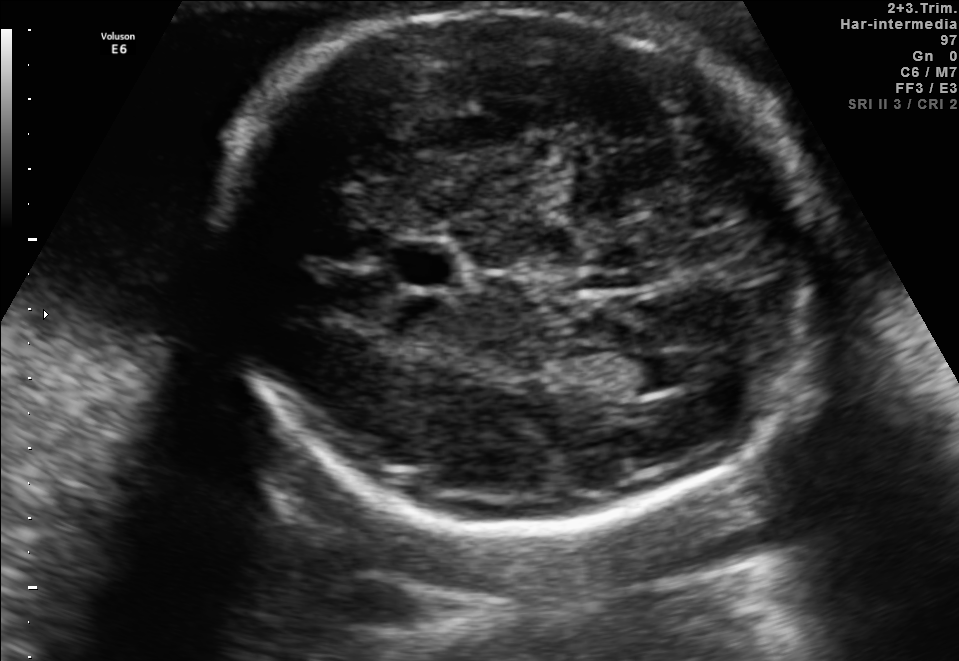
Fetal brain, trans-ventricular plane. Locate the lateral ventricle.

Lateral ventricle: [623,343,701,397]